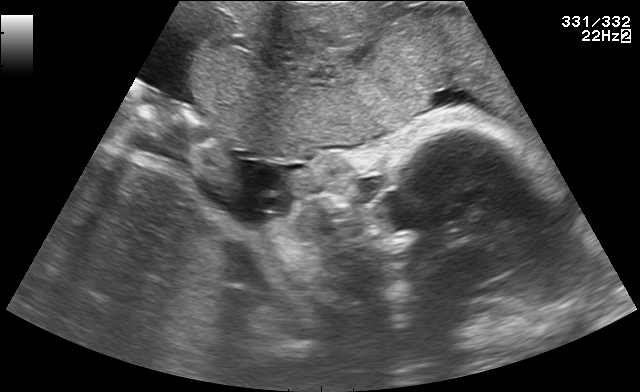
Which standard ultrasound plane is shown: fetal abdomen, fetal brain, fetal femur, fetal thorax, maternal cervix, or other? If it's fetal brain and one of the three standard brain planes (trans-thalamic, trans-cerebellum, trans-ventricular), name which.

Other